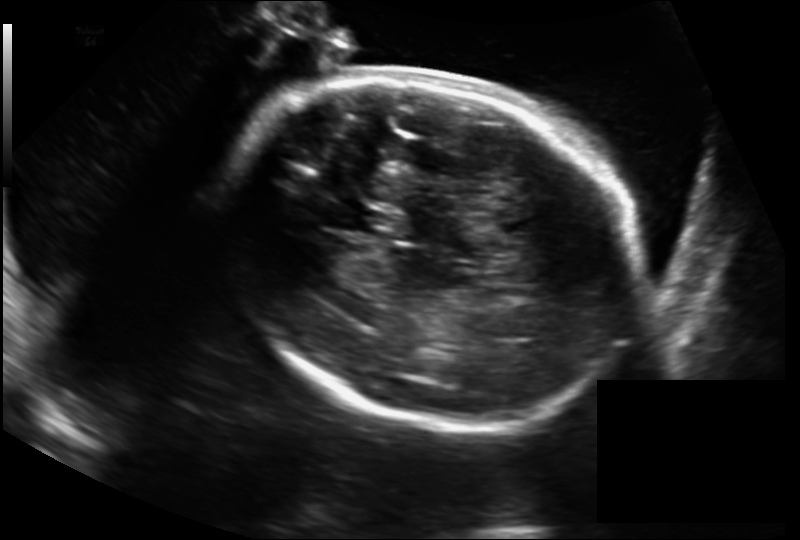
Estimate the fetal head circumference from this 2D ultrasound. Image width: 169.0 mm.

Head circumference: 260.8 mm.